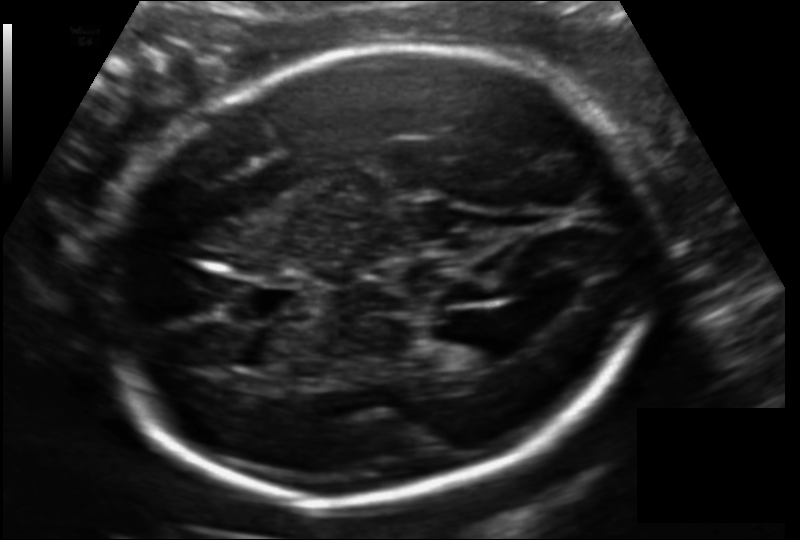
In this fetal head ultrasound, give bounding boxes for the head outline, cavum septum pellucidum (CSP), and lateral ventricle (LV), where visible. Image width: 111.6 mm.

Head: [115,46,650,506]
CSP: [238,277,311,325]
Lateral ventricle: [435,327,504,377]